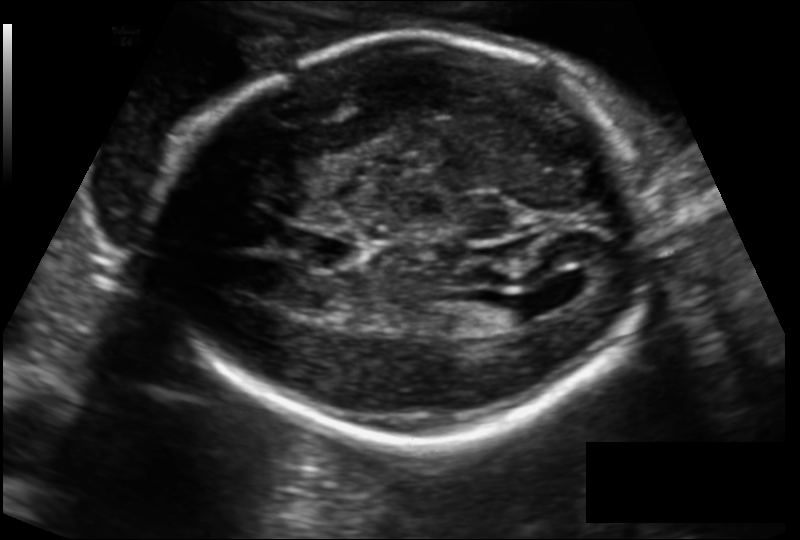
Fetal head ultrasound. Image width: 119.5 mm. Where is the fetal head?

Head bounding box: [154,35,659,440]